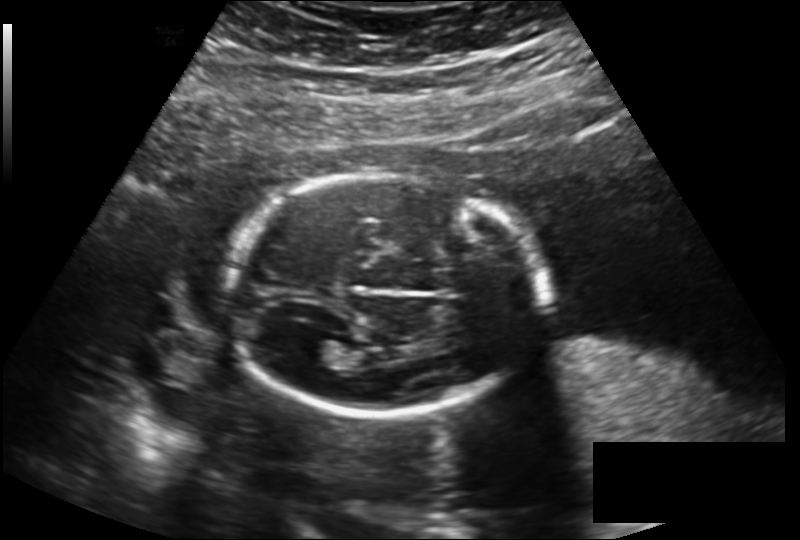
Fetal head ultrasound. Image width: 150.8 mm. Locate the fetal head and, if visible, the cavum septum pellucidum (CSP) and lateral ventricle (LV). Give bounding boxes as [x1,y1,x2,y2].

Head: [224,173,546,413]
Lateral ventricle: [295,335,340,367]